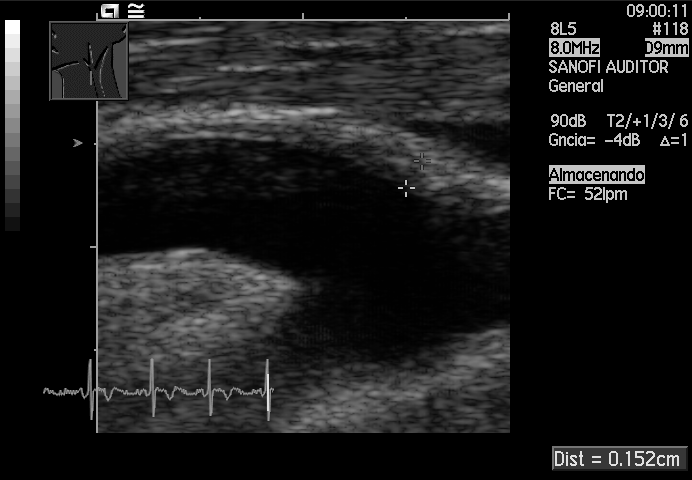
Classify this ultrasound image as one of these — fetal abdomen, fetal brain, fetal femur, fetal thorax, maternal cervix, or other. If it's fetal brain and one of the three standard brain planes (trans-thalamic, trans-cerebellum, trans-ventricular), name which.

Other